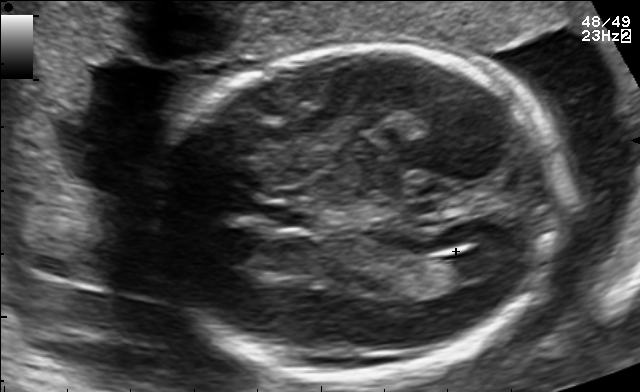
Which standard ultrasound plane is shown: fetal abdomen, fetal brain, fetal femur, fetal thorax, maternal cervix, or other? If it's fetal brain and one of the three standard brain planes (trans-thalamic, trans-cerebellum, trans-ventricular), name which.

Fetal brain (trans-ventricular plane)